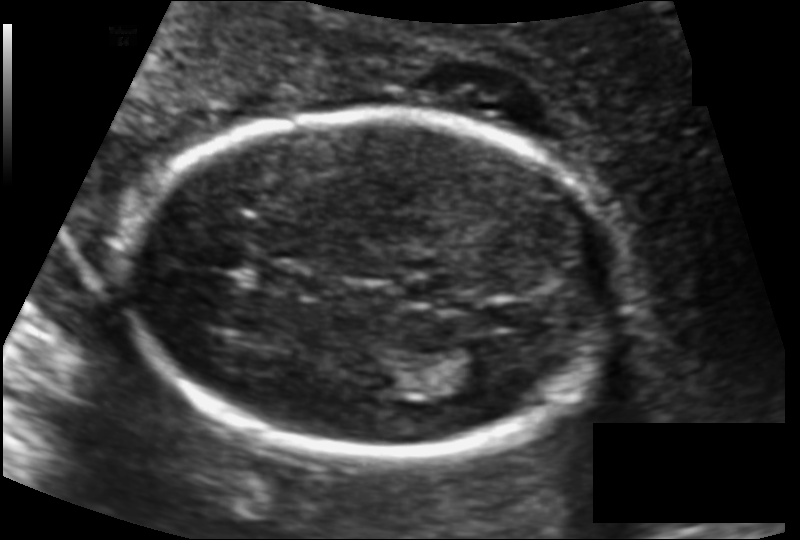
From this fetal ultrasound, estimate the head circumference (image width 93.7 mm).

Head circumference: 160.6 mm.